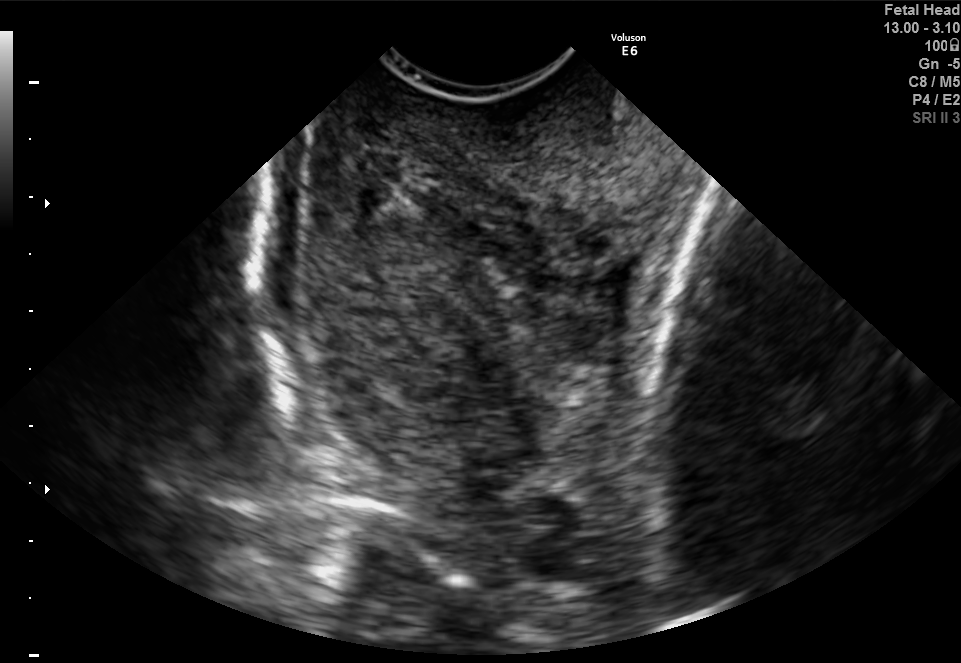
Classify this ultrasound image as one of these — fetal abdomen, fetal brain, fetal femur, fetal thorax, maternal cervix, or other. If it's fetal brain and one of the three standard brain planes (trans-thalamic, trans-cerebellum, trans-ventricular), name which.

Maternal cervix